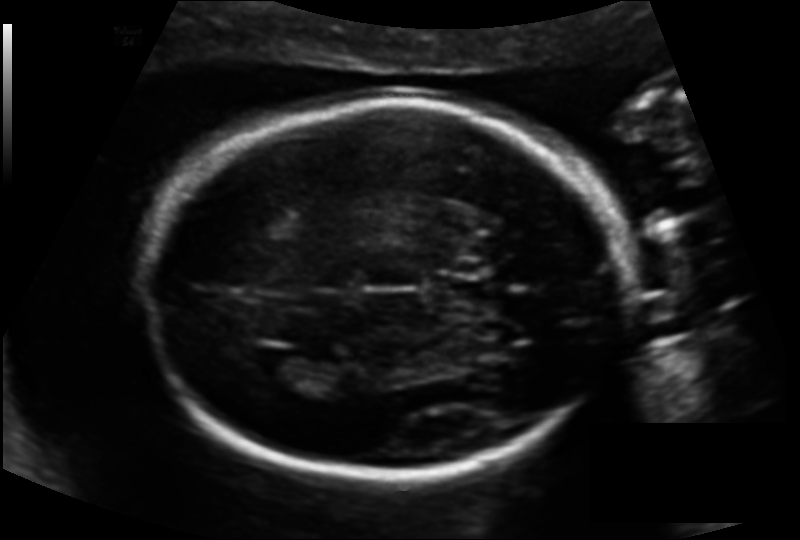
In this fetal head ultrasound, give the bounding box of the fetal head. Image width: 107.7 mm.

[143,101,631,476]